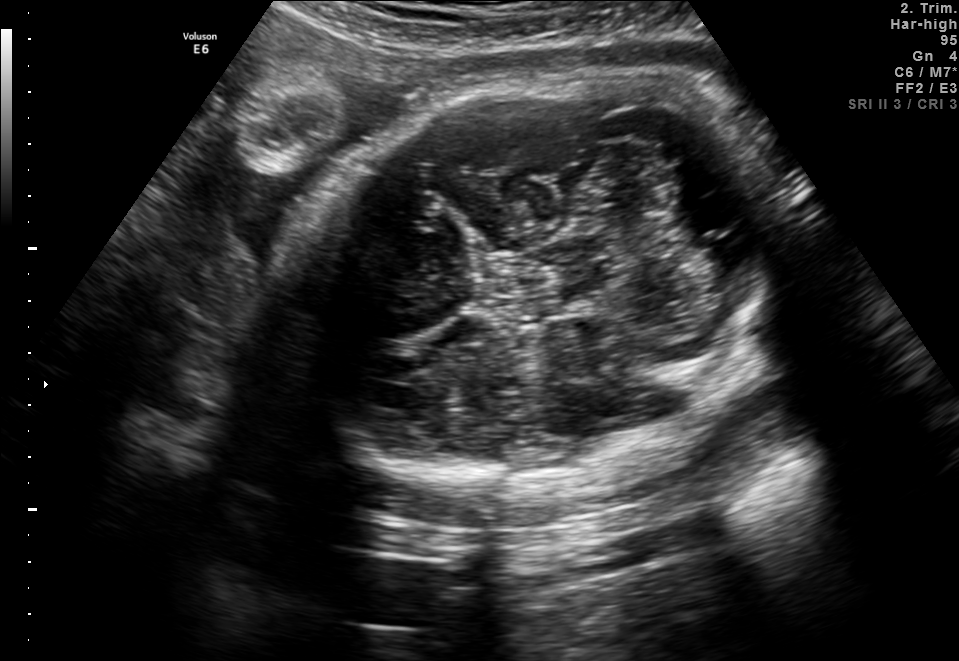
Fetal brain, trans-cerebellum plane. Give [x1,y1,x2,y2] bounding boxes for each visible structure among: fetal head, CSP, LV.

Head: [286,73,805,490]